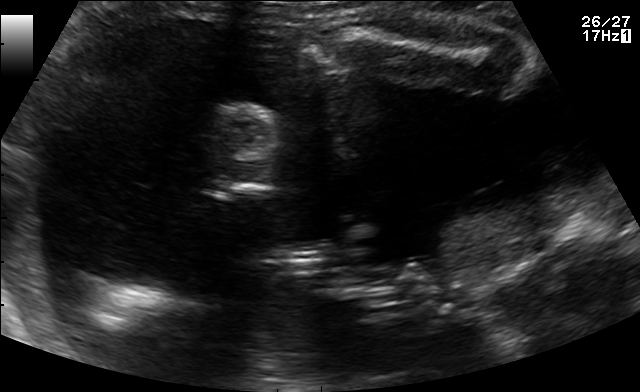
Which standard ultrasound plane is shown: fetal abdomen, fetal brain, fetal femur, fetal thorax, maternal cervix, or other? If it's fetal brain and one of the three standard brain planes (trans-thalamic, trans-cerebellum, trans-ventricular), name which.

Other